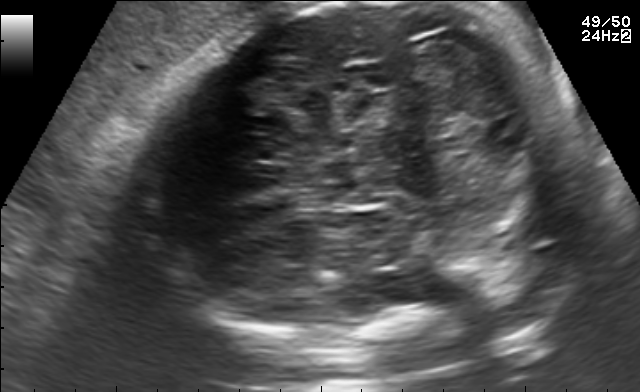
Fetal brain, trans-cerebellum plane. Where is the fetal head?

Head bounding box: [135,1,587,345]